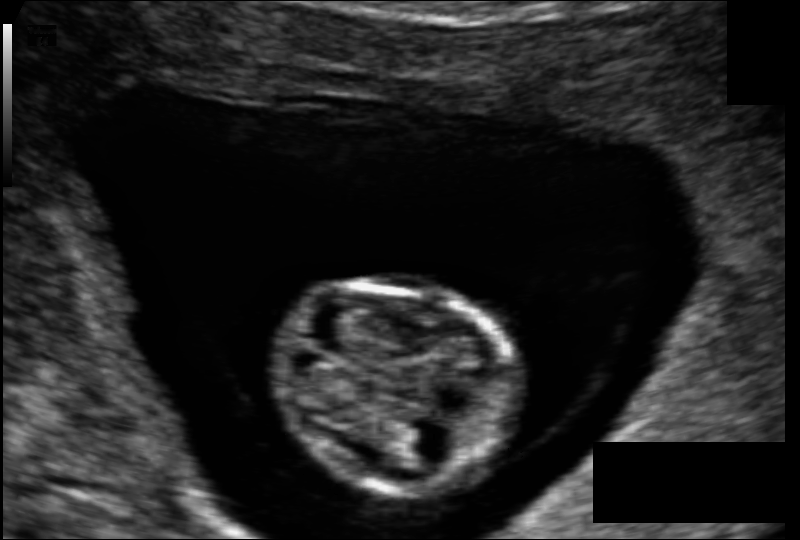
In this fetal head ultrasound, give the bounding box of the fetal head. Image width: 71.4 mm.

[275,285,520,490]